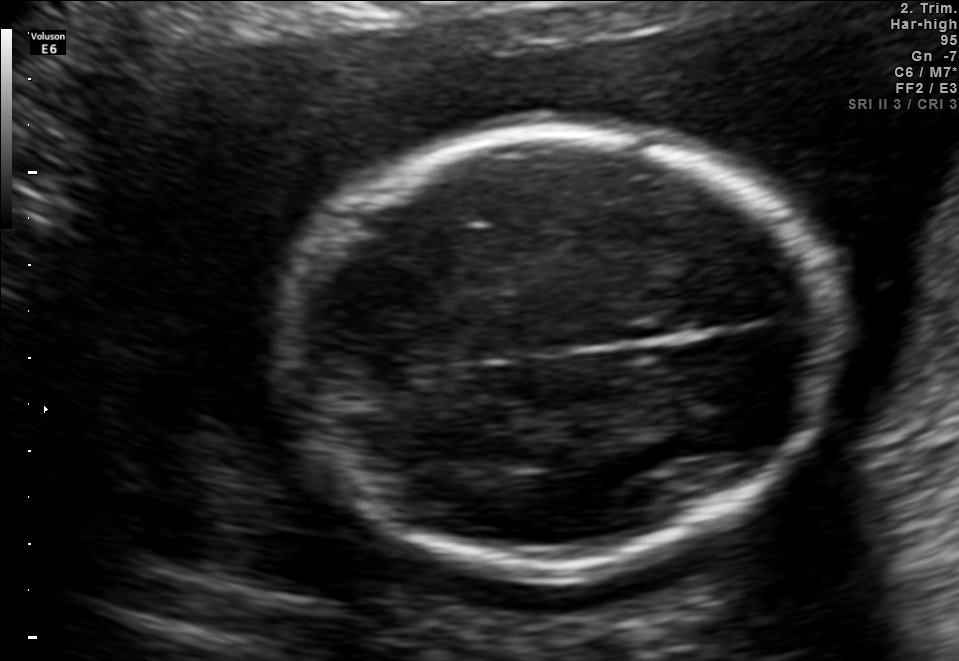
In this fetal brain, trans-thalamic plane, give the bounding box of the fetal head.

[285,131,826,572]